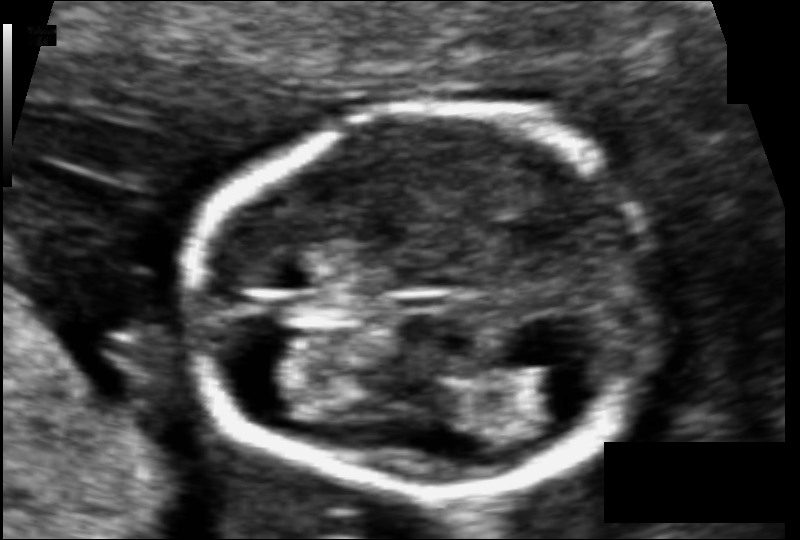
Estimate the fetal head circumference from this 2D ultrasound.

Head circumference: 90.3 mm (image width 52.4 mm).